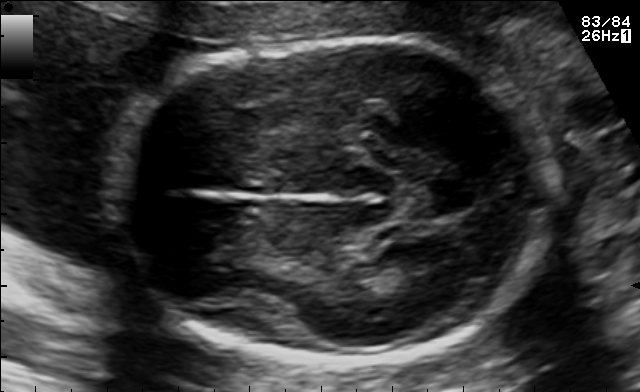
In this fetal brain, trans-thalamic plane, give the bounding box of the fetal head.

[113,39,559,361]